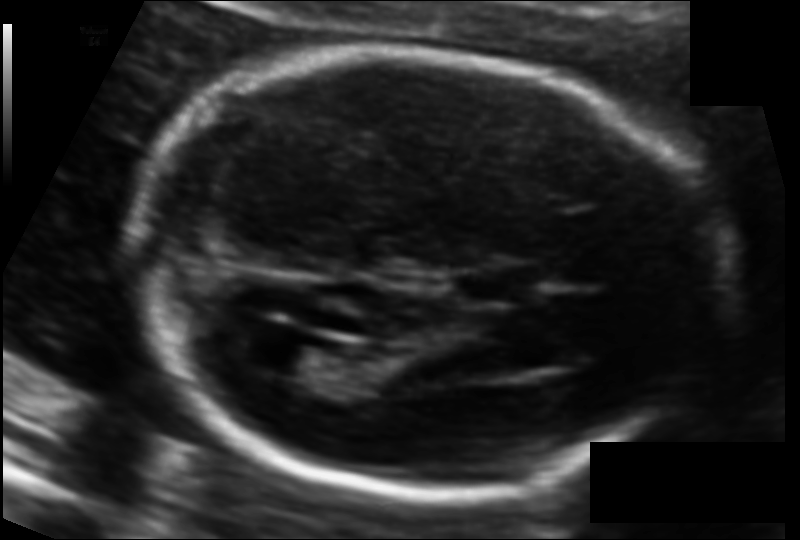
From this fetal ultrasound, estimate the head circumference (image width 82.9 mm).

Head circumference: 174.0 mm.